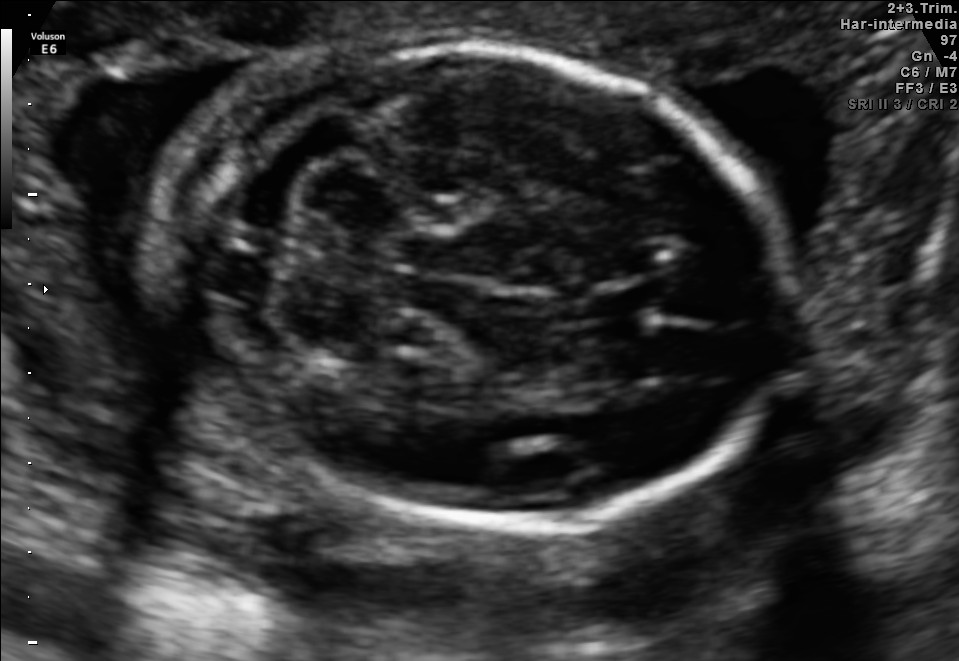
Classify this ultrasound image as one of these — fetal abdomen, fetal brain, fetal femur, fetal thorax, maternal cervix, or other. If it's fetal brain and one of the three standard brain planes (trans-thalamic, trans-cerebellum, trans-ventricular), name which.

Fetal brain (trans-cerebellum plane)